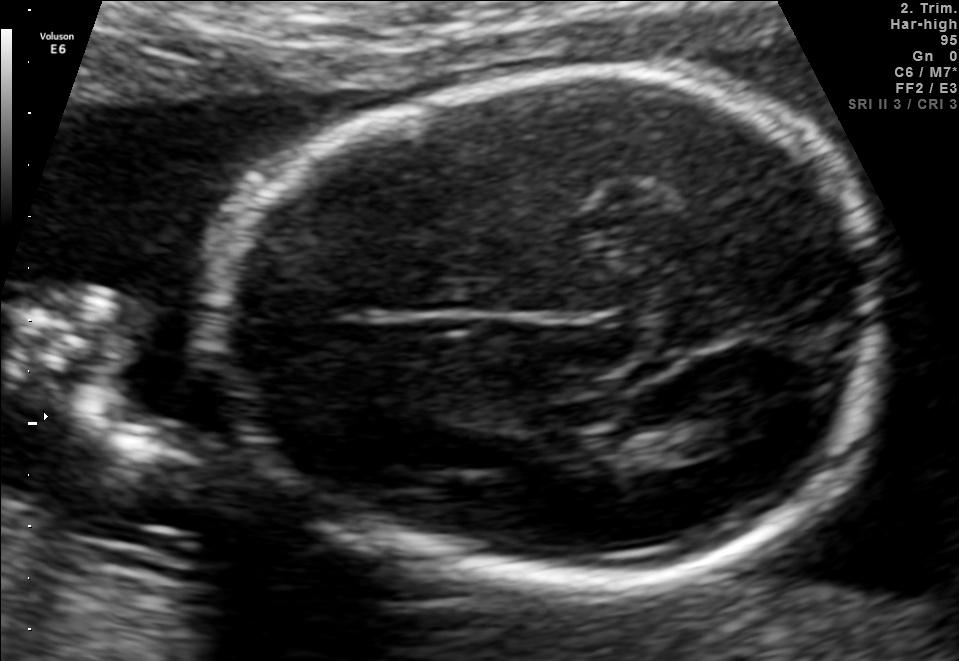
In this fetal brain, trans-thalamic plane, give the bounding box of the fetal head.

[215,73,890,588]